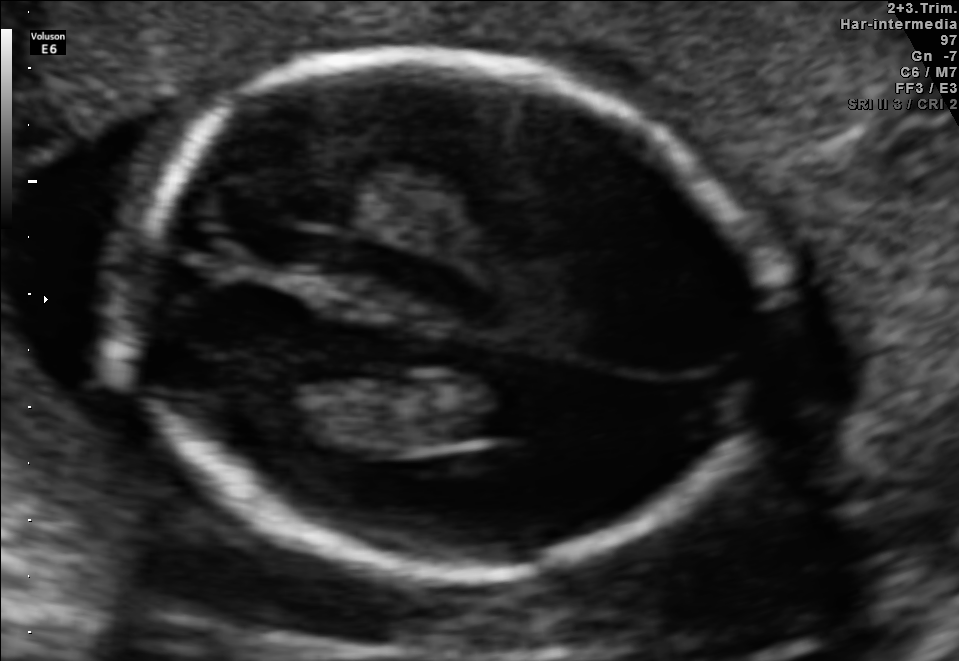
In this fetal brain, trans-ventricular plane, give the bounding box of the fetal head.

[91,42,796,591]